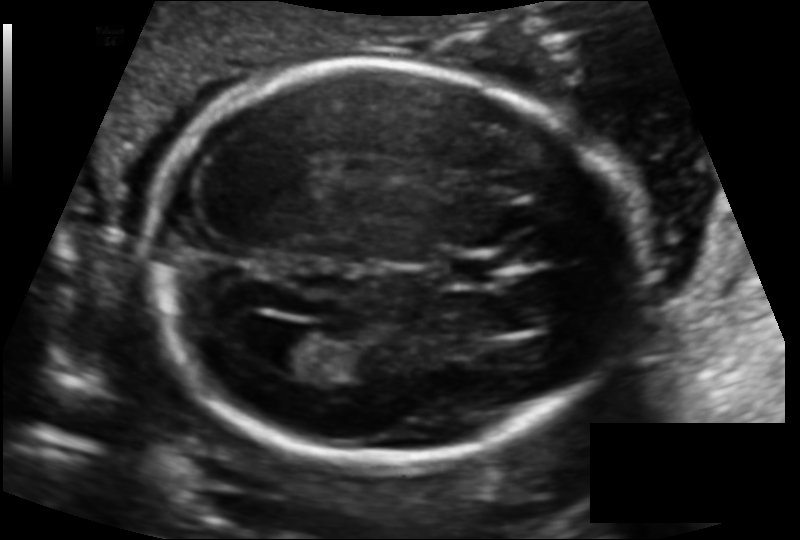
Estimate the fetal head circumference from this 2D ultrasound.

Head circumference: 181.6 mm (image width 100.1 mm).